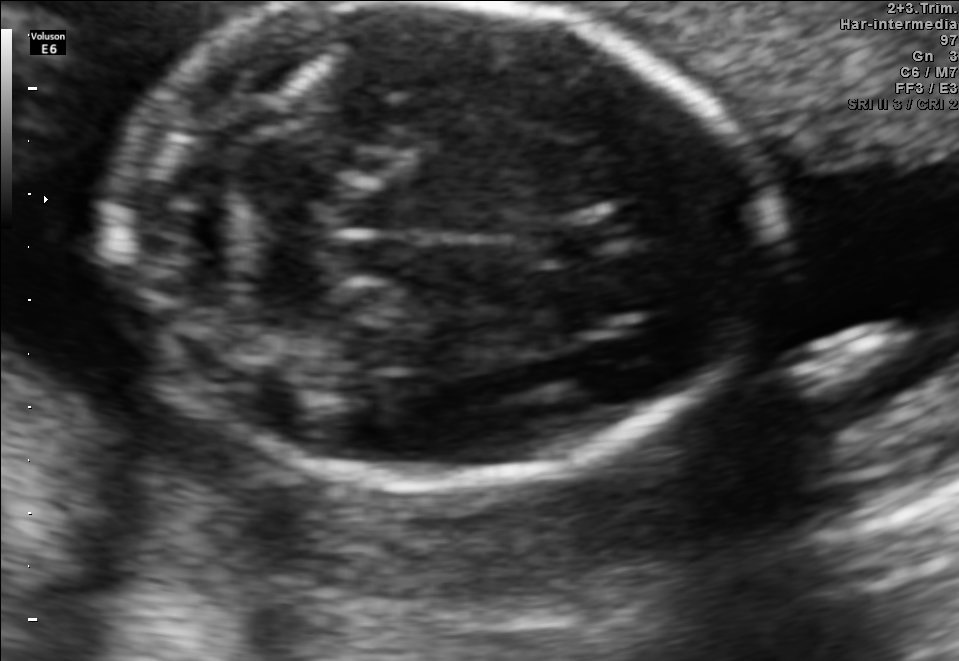
In this fetal brain, trans-cerebellum plane, give the bounding box of the cavum septum pellucidum.

[529,203,626,269]